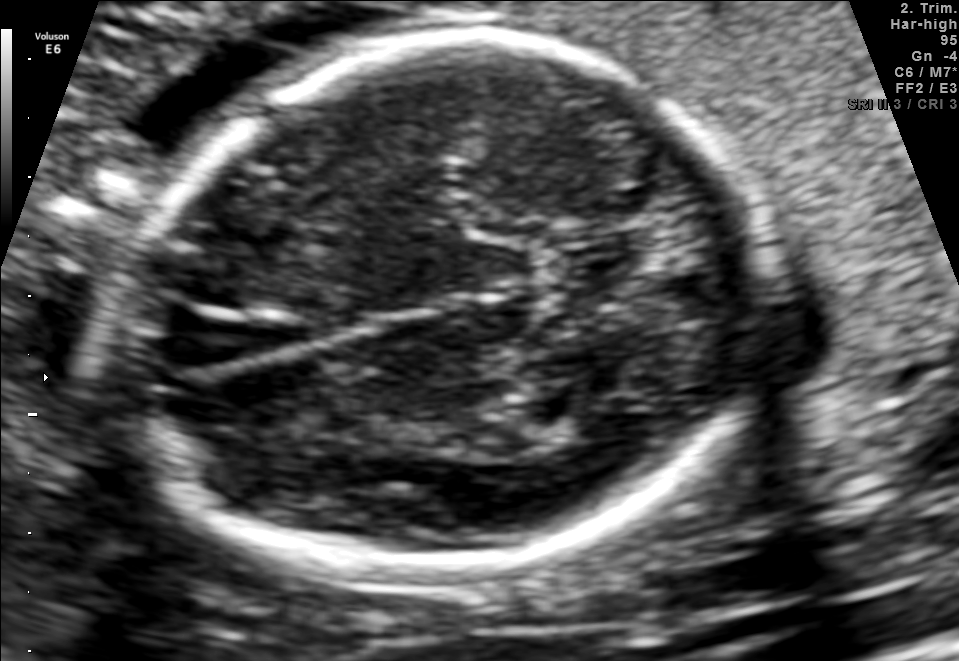
Fetal brain, trans-thalamic plane. Locate the fetal head and, if visible, the cavum septum pellucidum (CSP) and lateral ventricle (LV). Give bounding boxes as [x1,y1,x2,y2].

Head: [104,37,767,574]